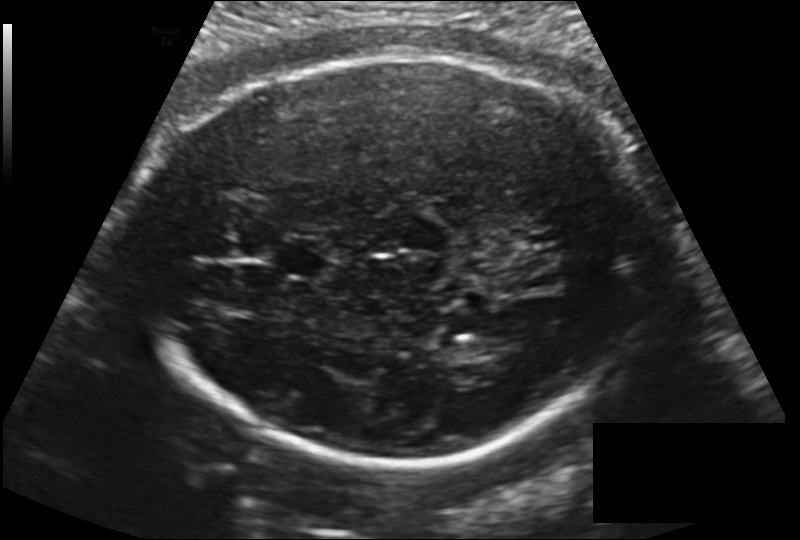
Fetal head ultrasound. Image width: 144.8 mm. Where is the fetal head?

Head bounding box: [134,58,657,464]